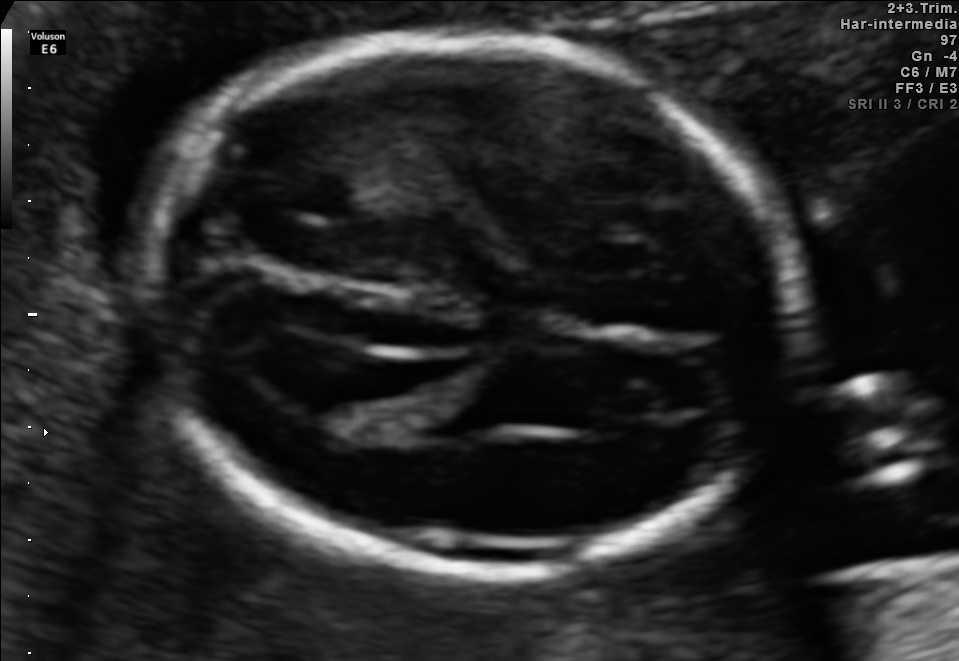
Fetal brain, trans-ventricular plane. Where is the fetal head?

Head bounding box: [134,27,821,590]